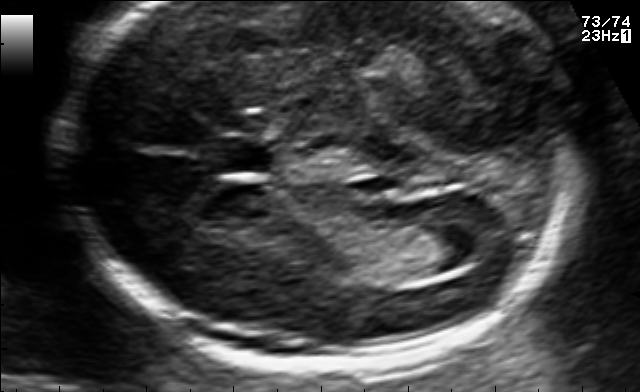
In this fetal brain, trans-ventricular plane, give bounding boxes for the cavum septum pellucidum (CSP) and lateral ventricle (LV), where visible.

CSP: [201,138,287,172]
Lateral ventricle: [423,206,514,273]